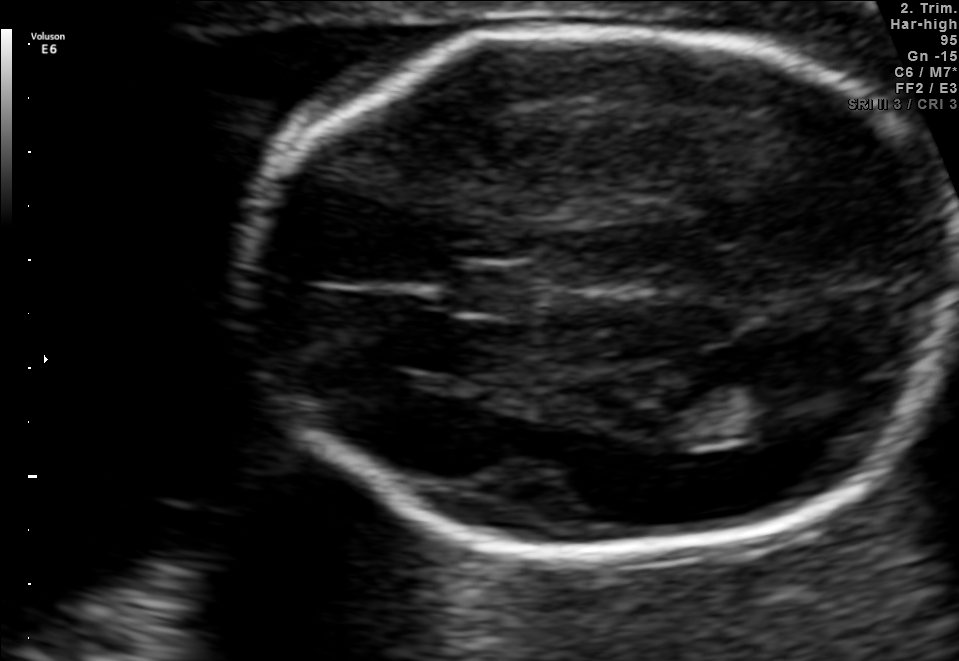
In this fetal brain, trans-thalamic plane, give the bounding box of the lateral ventricle.

[723,362,840,444]